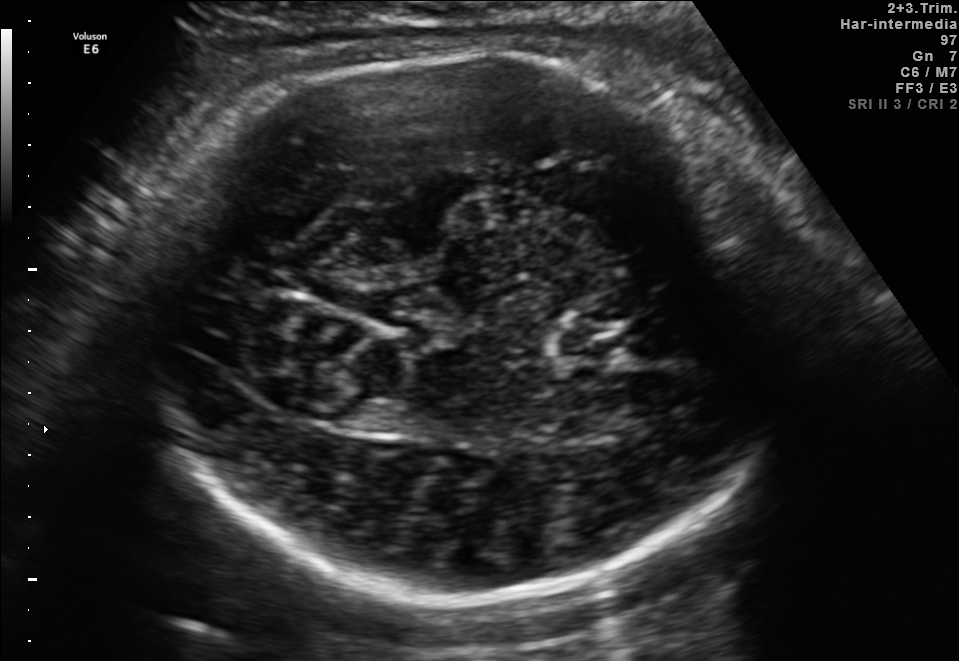
Identify the standard plane in this ultrasound image: fetal abdomen, fetal brain, fetal femur, fetal thorax, maternal cervix, or other. If it's fetal brain and one of the three standard brain planes (trans-thalamic, trans-cerebellum, trans-ventricular), name which.

Fetal brain (trans-thalamic plane)